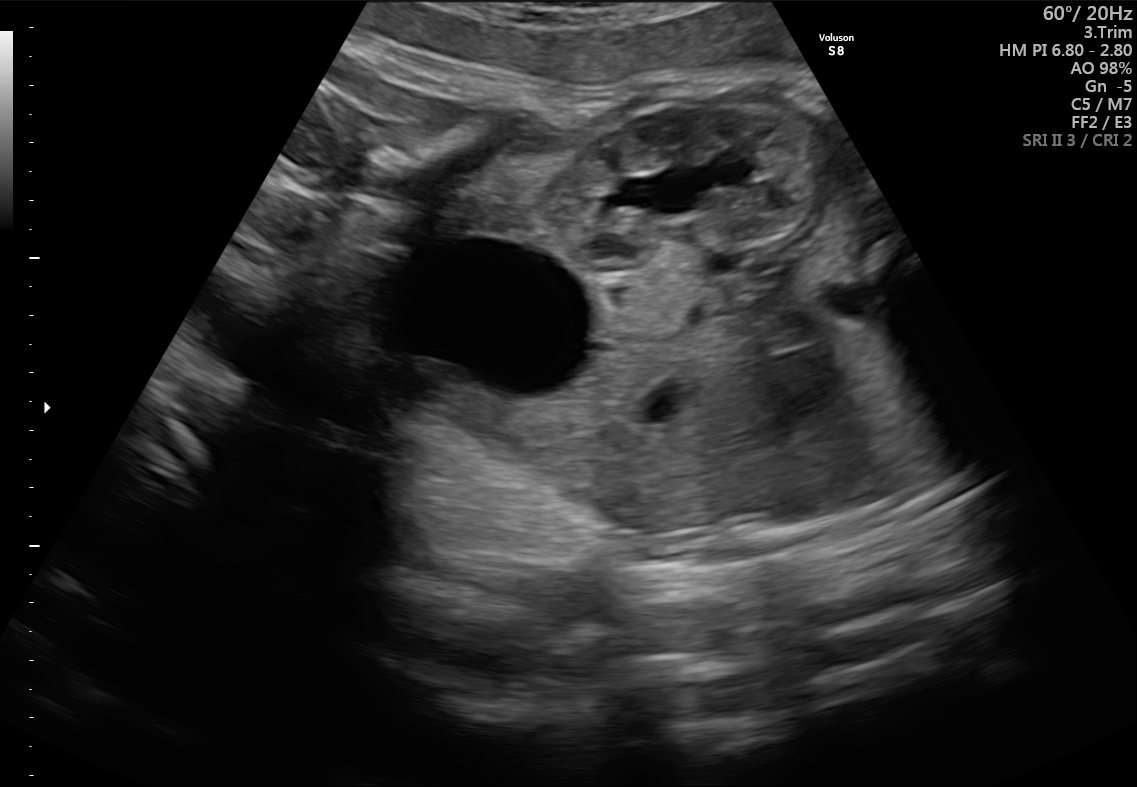
This is a 2D ultrasound frame. Does it show fetal abdomen, fetal brain, fetal femur, fetal thorax, maternal cervix, or other? If it's fetal brain and one of the three standard brain planes (trans-thalamic, trans-cerebellum, trans-ventricular), name which.

Other